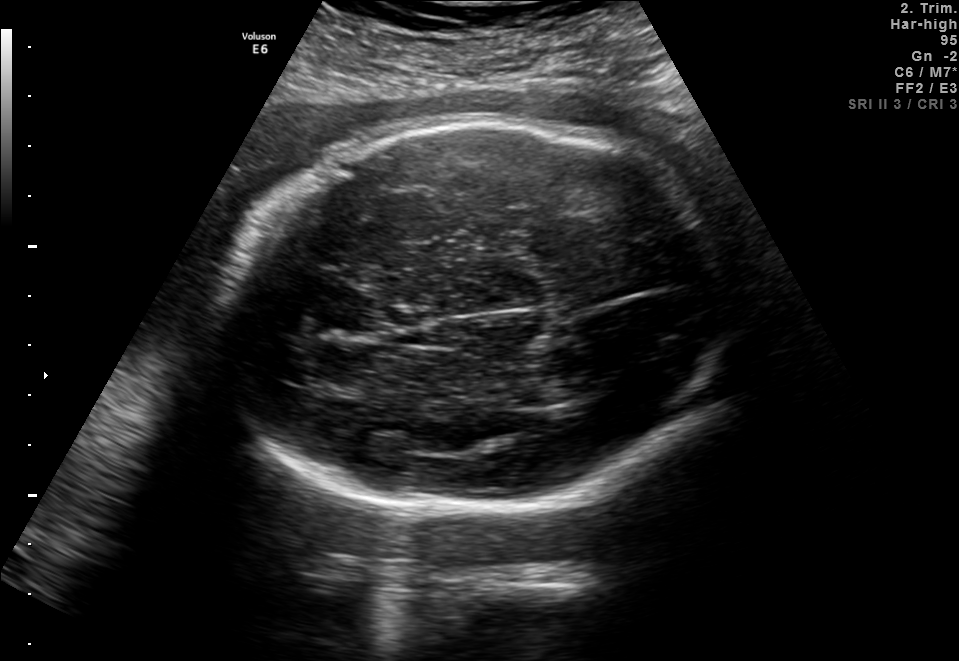
Fetal brain, trans-thalamic plane. Locate the fetal head and, if visible, the cavum septum pellucidum (CSP) and lateral ventricle (LV). Give bounding boxes as [x1,y1,x2,y2].

Head: [224,125,743,508]
Lateral ventricle: [542,368,611,409]